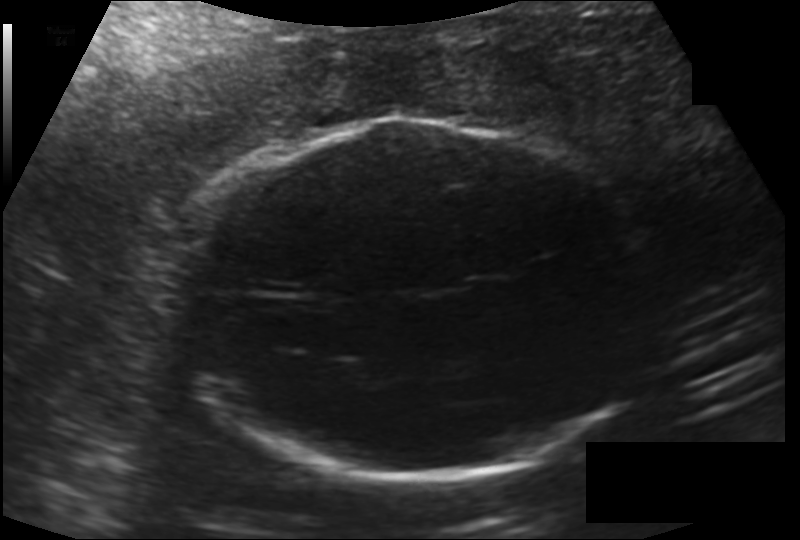
Fetal head ultrasound. Image width: 140.8 mm. Locate the fetal head.

Head: [169,119,653,475]